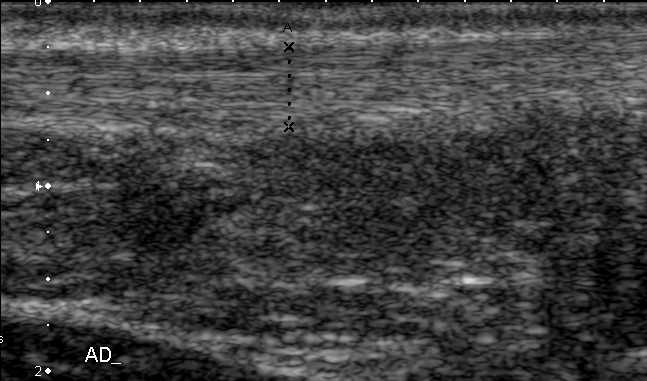
Classify this ultrasound image as one of these — fetal abdomen, fetal brain, fetal femur, fetal thorax, maternal cervix, or other. If it's fetal brain and one of the three standard brain planes (trans-thalamic, trans-cerebellum, trans-ventricular), name which.

Other